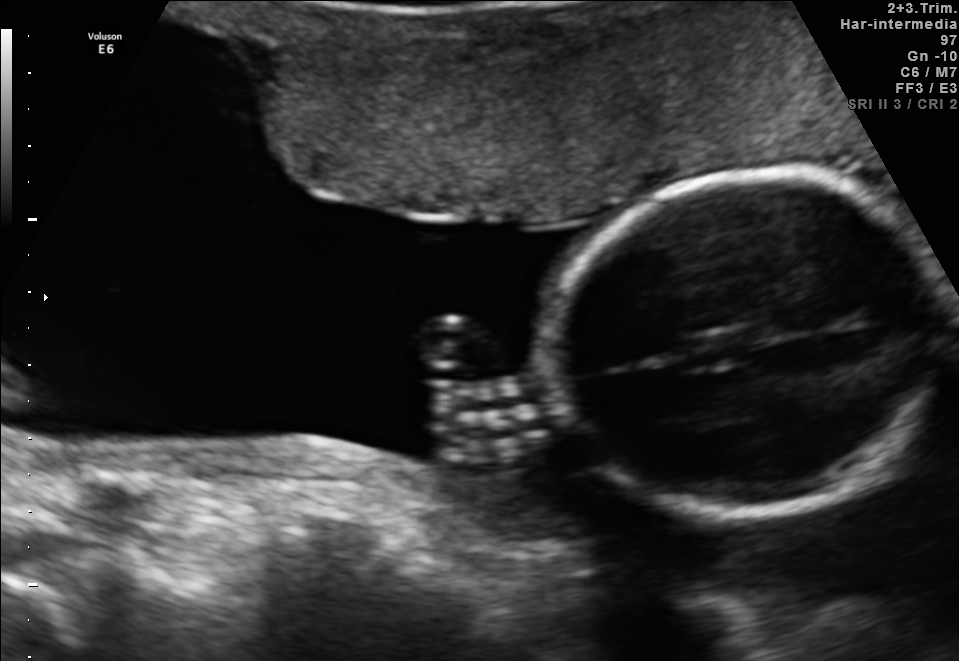
Fetal brain, trans-thalamic plane. Where is the fetal head?

Head bounding box: [548,178,951,515]